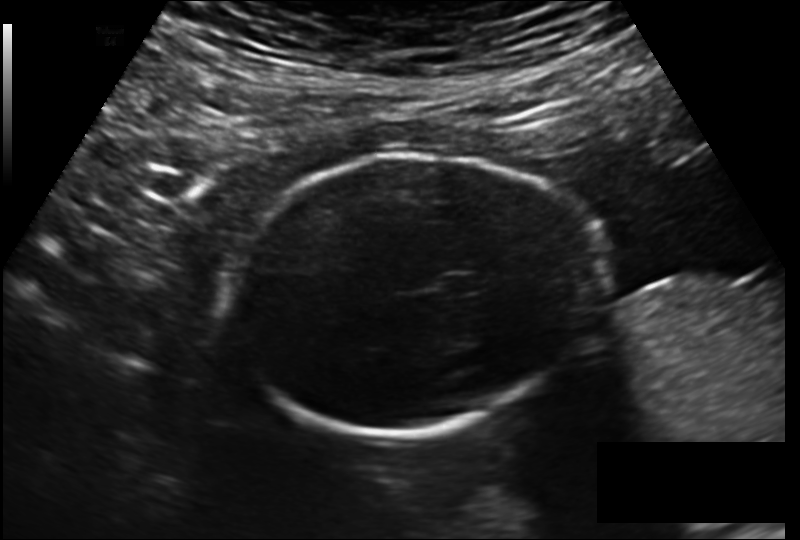
Estimate the fetal head circumference from this 2D ultrasound.

Head circumference: 189.2 mm (image width 142.1 mm).